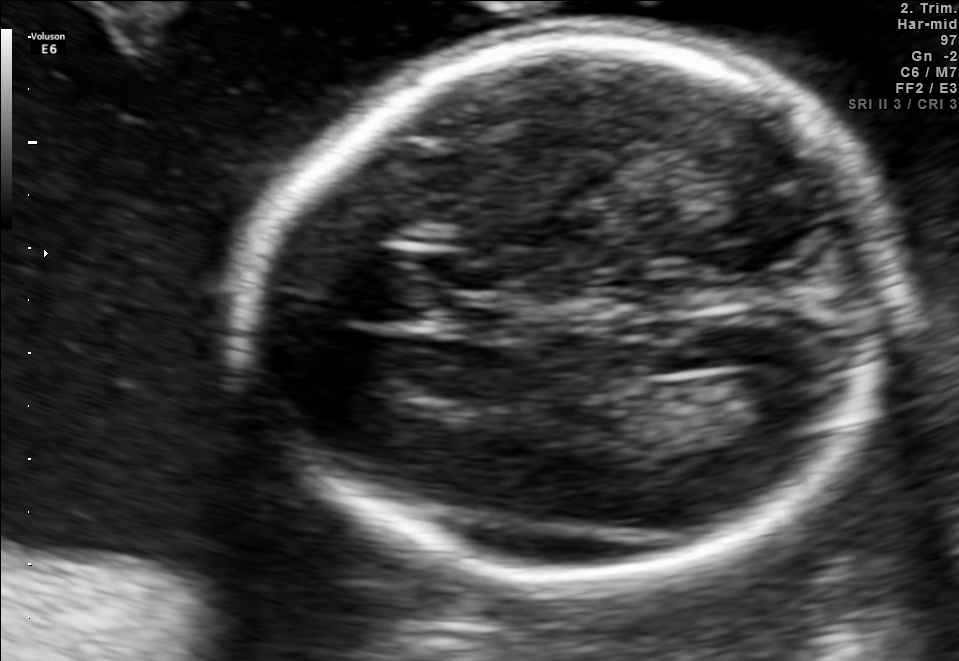
In this fetal brain, trans-ventricular plane, give bounding boxes for the head outline, cavum septum pellucidum (CSP), and lateral ventricle (LV), where visible.

Head: [220,21,921,594]
CSP: [435,294,509,339]
Lateral ventricle: [731,360,818,428]